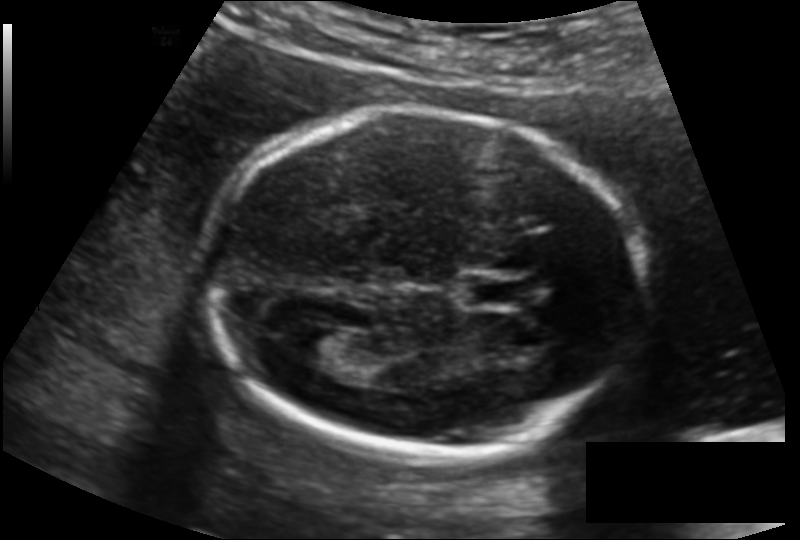
In this fetal head ultrasound, give the bounding box of the cavum septum pellucidum. Image width: 107.6 mm.

[467,278,533,307]